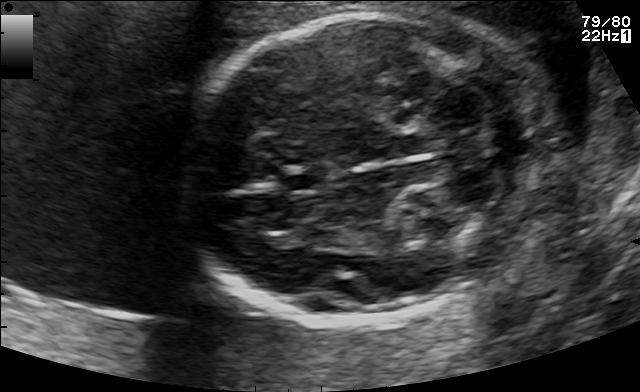
In this fetal brain, trans-cerebellum plane, give the bounding box of the cavum septum pellucidum.

[277,165,332,196]